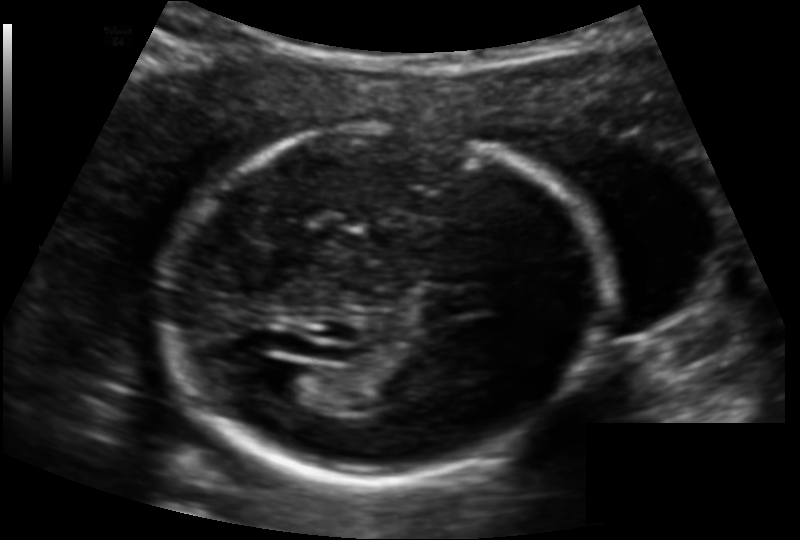
Fetal head ultrasound. Image width: 105.9 mm. Where is the fetal head?

Head bounding box: [154,127,607,480]